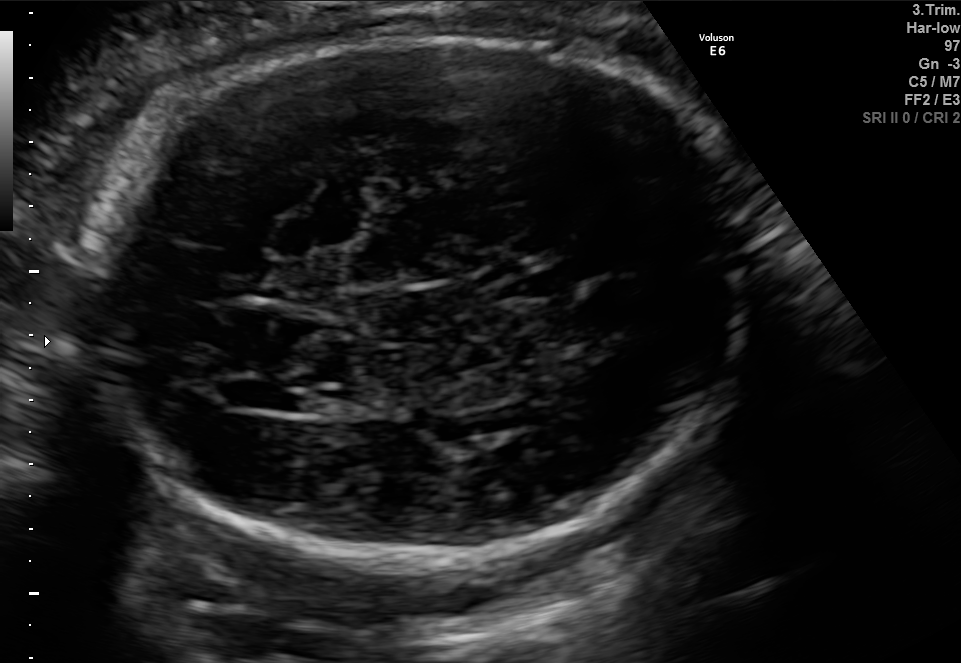
Fetal brain, trans-ventricular plane. Where is the fetal head?

Head bounding box: [72,23,765,566]